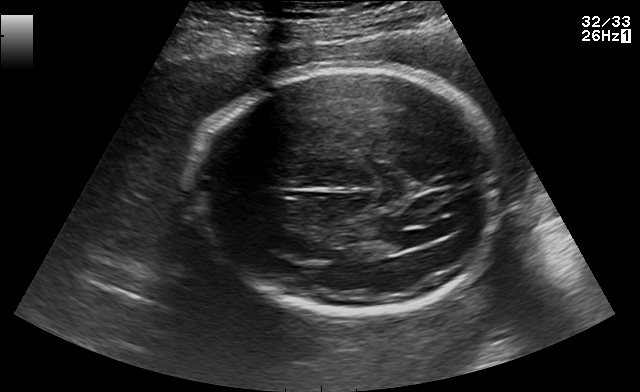
Classify this ultrasound image as one of these — fetal abdomen, fetal brain, fetal femur, fetal thorax, maternal cervix, or other. If it's fetal brain and one of the three standard brain planes (trans-thalamic, trans-cerebellum, trans-ventricular), name which.

Fetal brain (trans-ventricular plane)